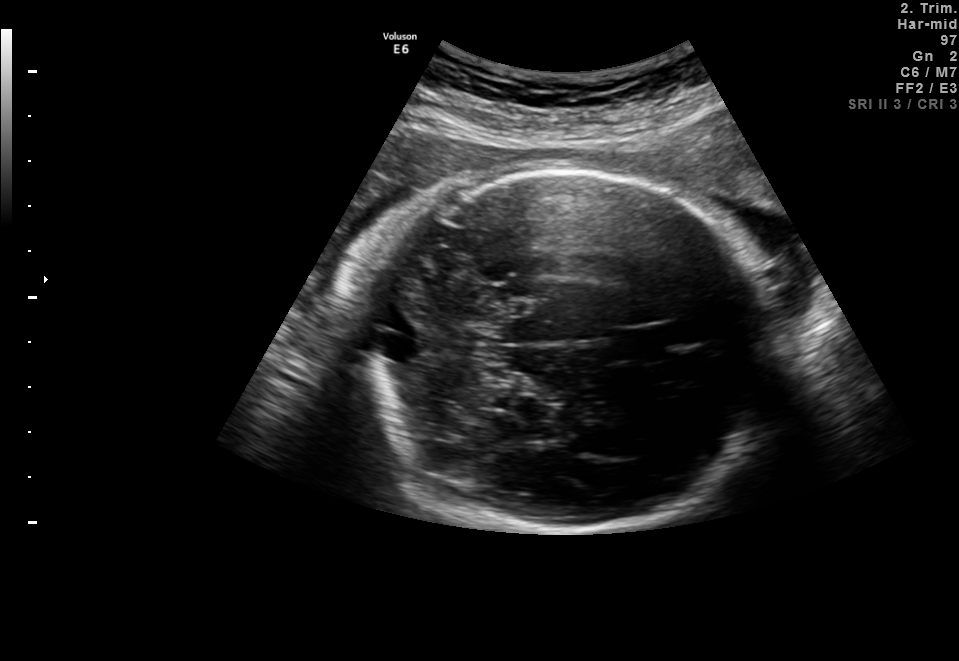
Fetal brain, trans-cerebellum plane. Where is the fetal head?

Head bounding box: [358,170,775,535]